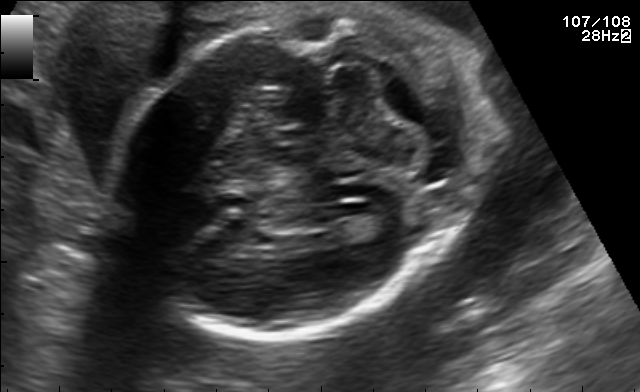
Fetal brain, trans-cerebellum plane. Locate the fetal head and, if visible, the cavum septum pellucidum (CSP) and lateral ventricle (LV). Give bounding boxes as [x1,y1,x2,y2].

Head: [113,8,489,334]